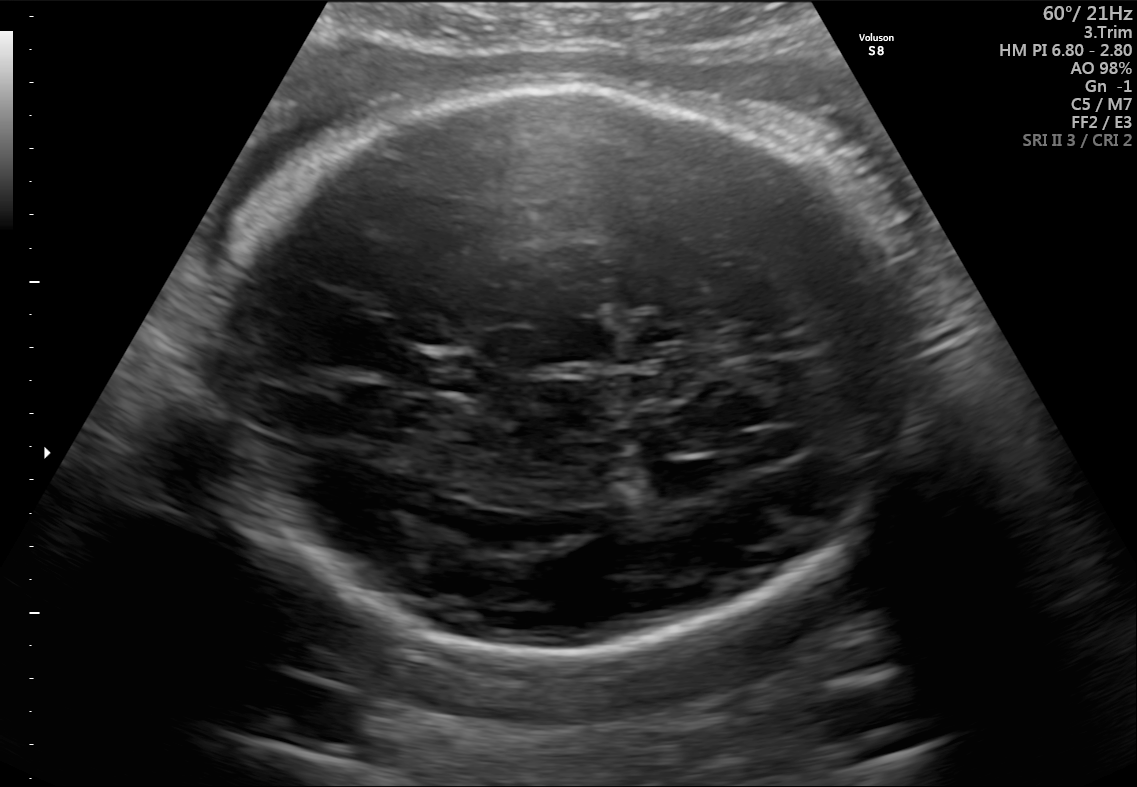
Fetal brain, trans-thalamic plane. Where is the cavum septum pellucidum?

CSP bounding box: [415,353,483,393]